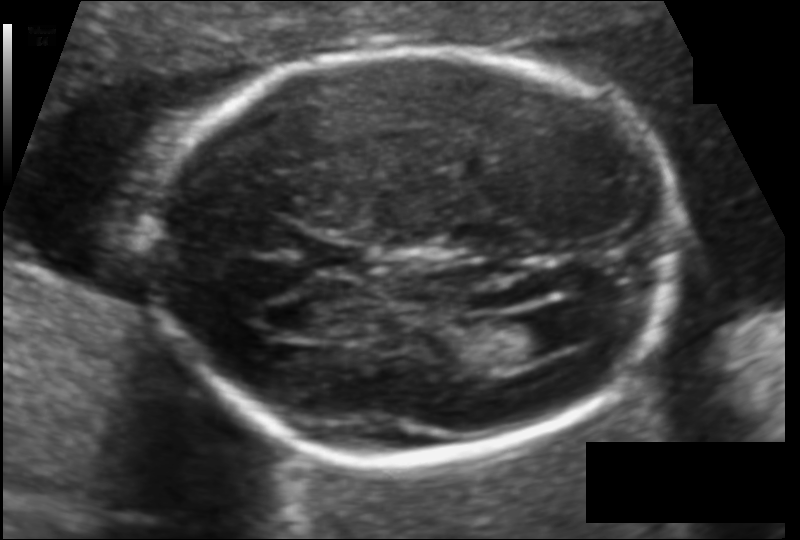
What is the fetal head circumference? Image width is 89.1 mm.

169.3 mm